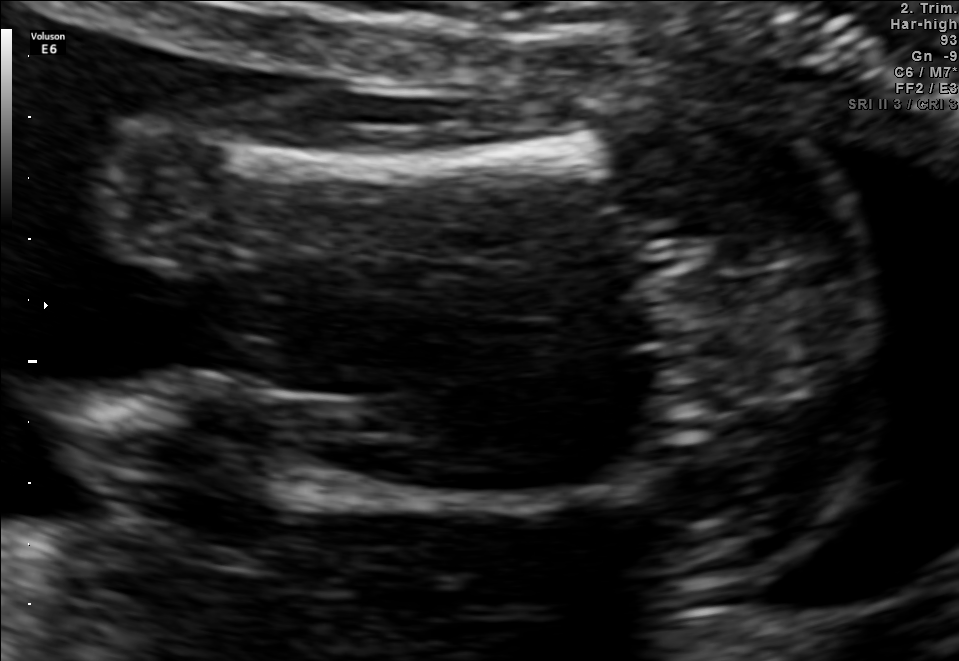
This is a 2D ultrasound frame. Does it show fetal abdomen, fetal brain, fetal femur, fetal thorax, maternal cervix, or other? If it's fetal brain and one of the three standard brain planes (trans-thalamic, trans-cerebellum, trans-ventricular), name which.

Fetal femur